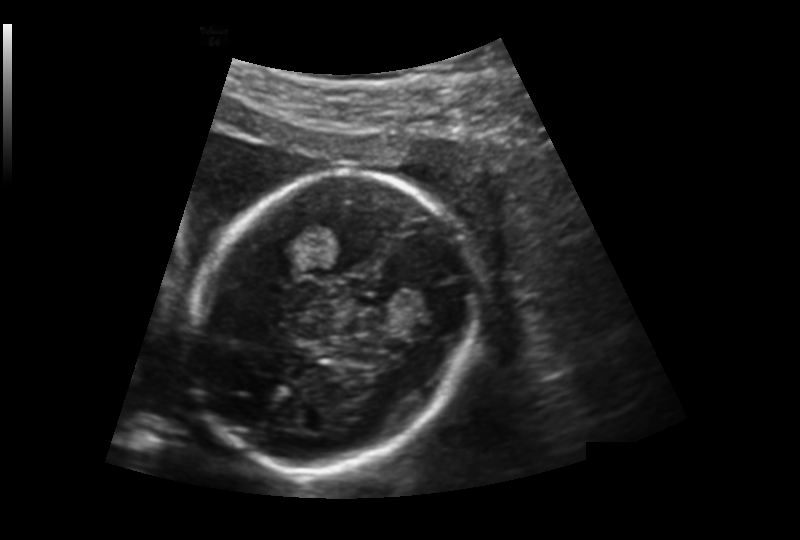
From this fetal ultrasound, estimate the head circumference (image width 140.4 mm).

Head circumference: 165.7 mm.